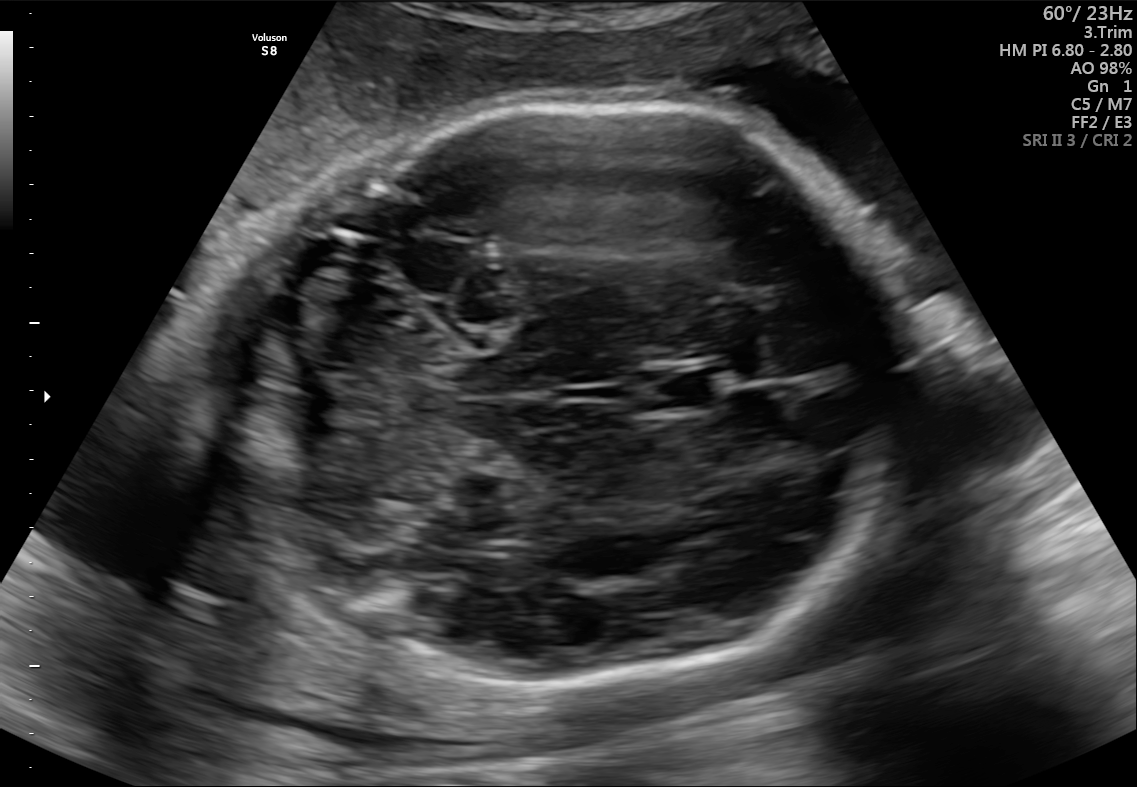
Fetal brain, trans-cerebellum plane. Locate the fetal head.

Head: [198,105,906,687]